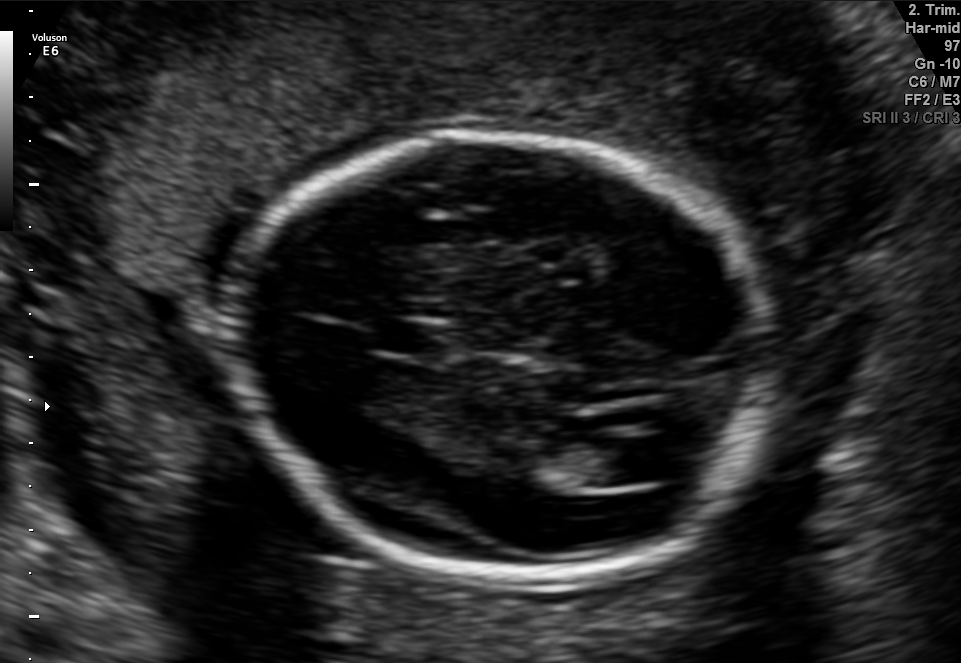
Fetal brain, trans-ventricular plane. Locate the lateral ventricle.

Lateral ventricle: [599,432,679,489]